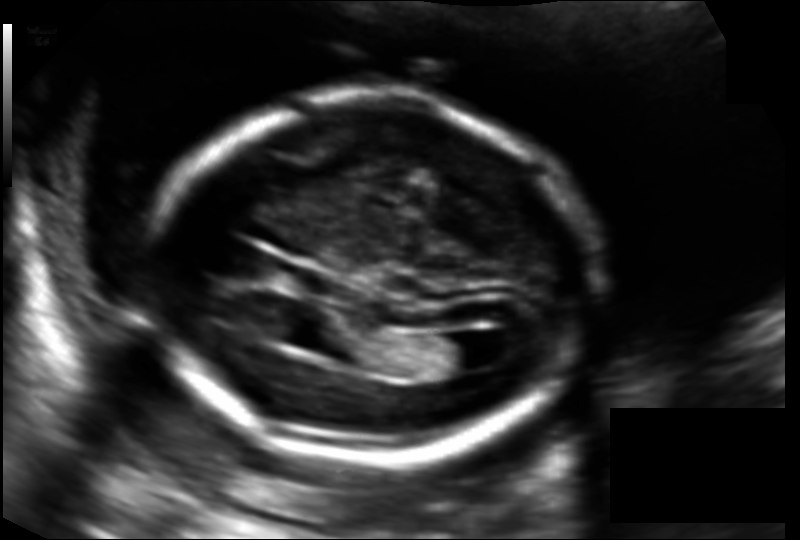
In this fetal head ultrasound, give the bounding box of the lateral ventricle. Image width: 104.2 mm.

[435,331,493,374]